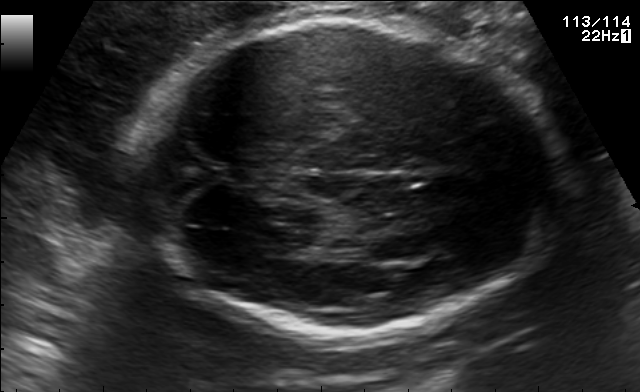
Identify the standard plane in this ultrasound image: fetal abdomen, fetal brain, fetal femur, fetal thorax, maternal cervix, or other. If it's fetal brain and one of the three standard brain planes (trans-thalamic, trans-cerebellum, trans-ventricular), name which.

Fetal brain (trans-thalamic plane)